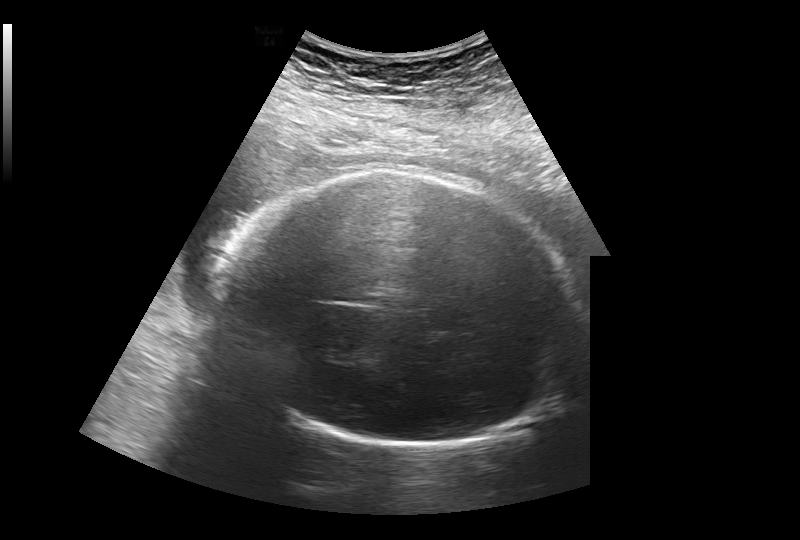
In this fetal head ultrasound, give bounding boxes for the head outline, cavum septum pellucidum (CSP), and lateral ventricle (LV), where visible. Image width: 246.2 mm.

Head: [221,172,577,447]